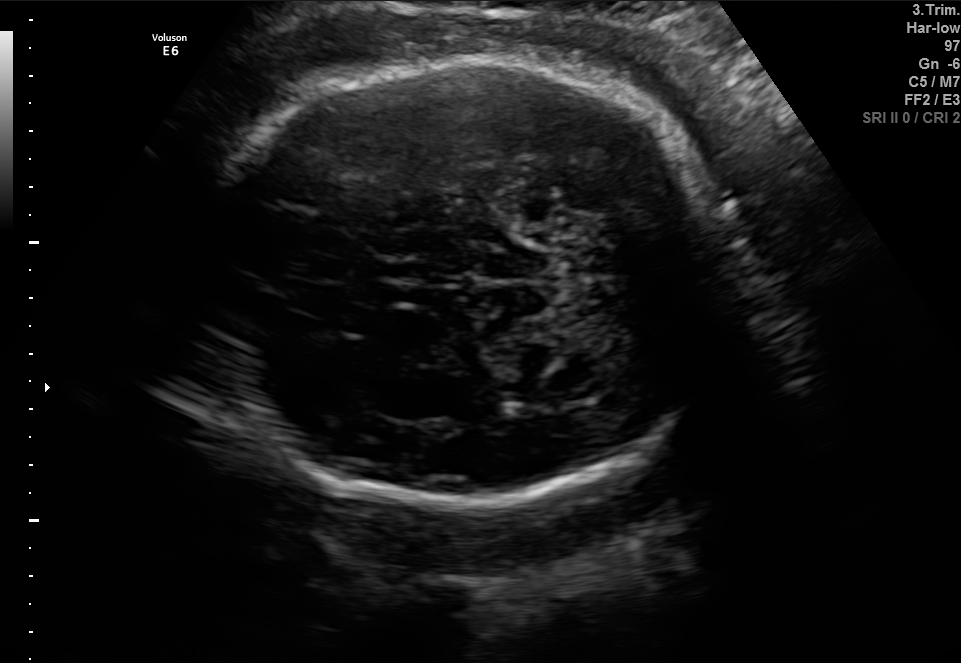
Fetal brain, trans-cerebellum plane. Give [x1,y1,x2,y2] bounding boxes for each visible structure among: fetal head, CSP, LV.

Head: [192,59,729,506]